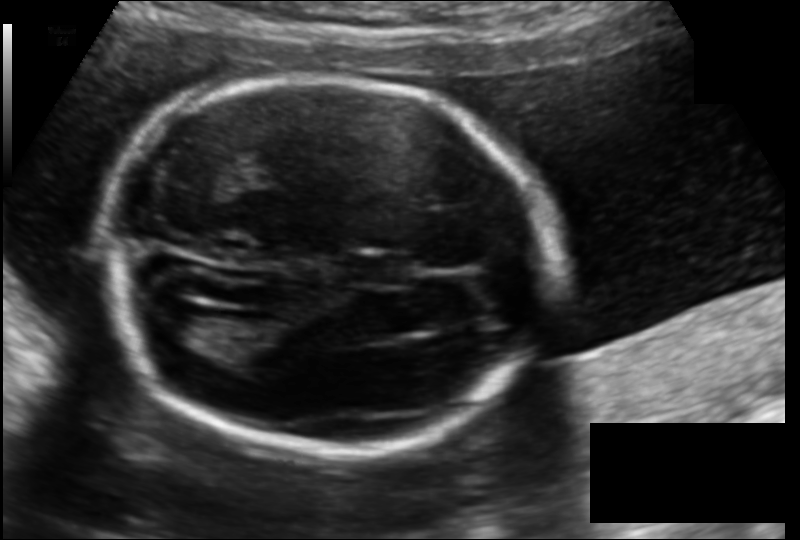
In this fetal head ultrasound, give the bounding box of the fetal head. Image width: 107.8 mm.

[99,76,549,449]